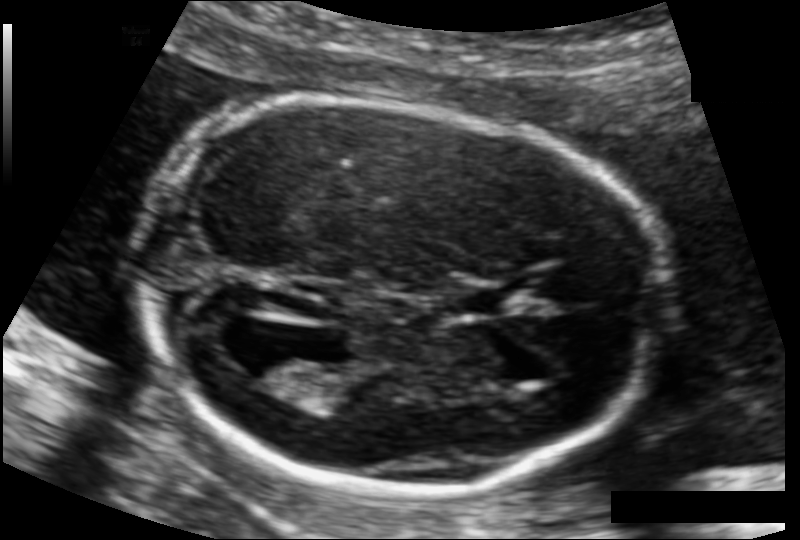
Fetal head ultrasound. Image width: 85.7 mm. Locate the fetal head.

Head: [143,98,657,491]